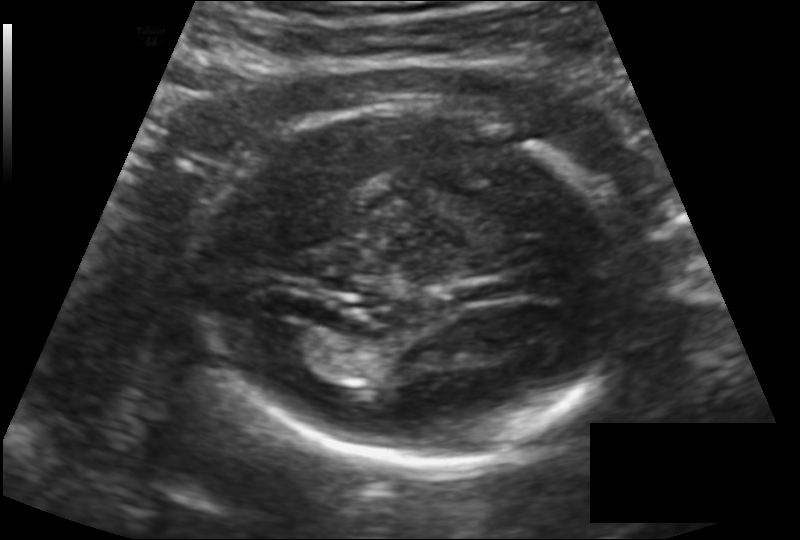
Fetal head ultrasound. Image width: 113.7 mm. Where is the lateral ventricle?

Lateral ventricle bounding box: [257,322,327,369]